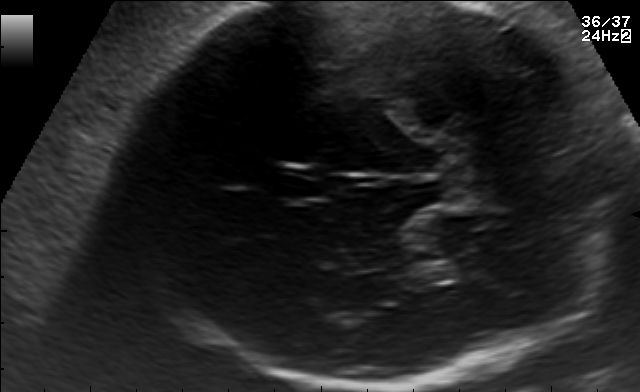
Fetal brain, trans-thalamic plane. Give [x1,y1,x2,y2] bounding boxes for each visible structure among: fetal head, CSP, LV.

Head: [115,2,624,390]
CSP: [273,168,329,198]